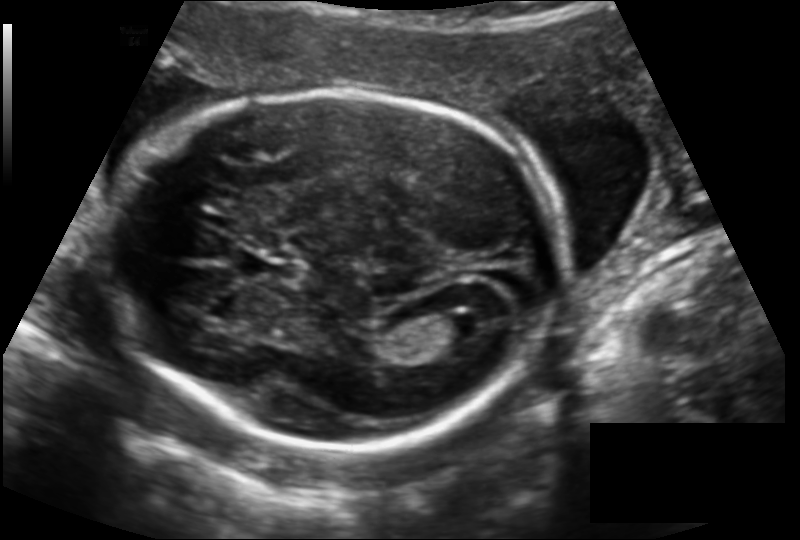
Fetal head ultrasound. Image width: 113.5 mm. Locate the cavum septum pellucidum.

CSP: [244,251,304,287]